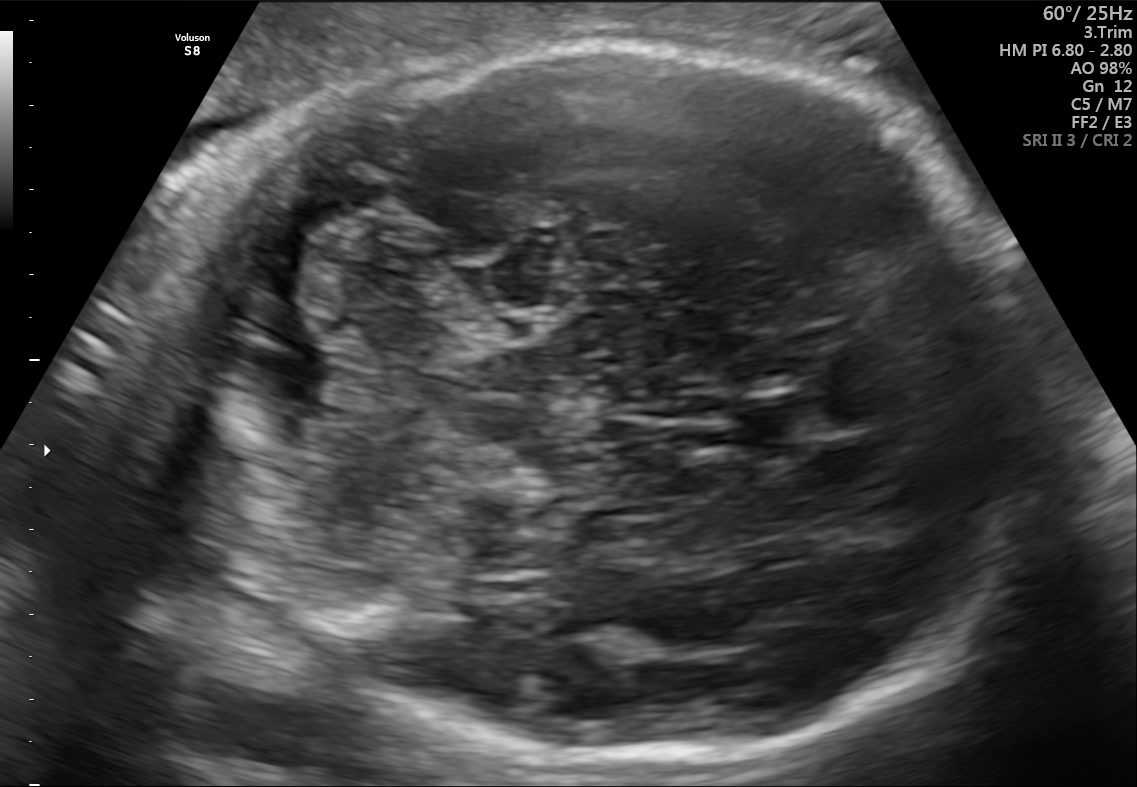
Fetal brain, trans-cerebellum plane. Locate the fetal head.

Head: [145,42,1049,760]